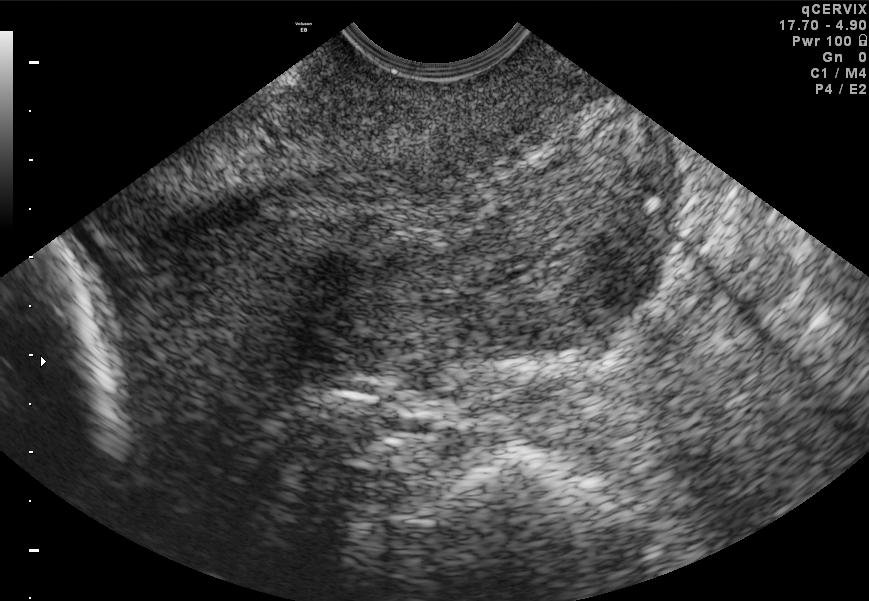
Classify this ultrasound image as one of these — fetal abdomen, fetal brain, fetal femur, fetal thorax, maternal cervix, or other. If it's fetal brain and one of the three standard brain planes (trans-thalamic, trans-cerebellum, trans-ventricular), name which.

Maternal cervix